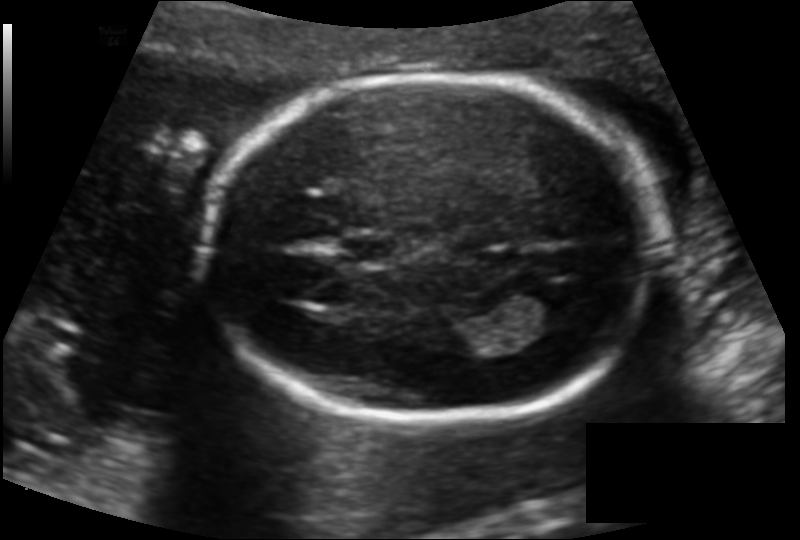
Fetal head ultrasound. Image width: 104.1 mm. Give [x1,y1,x2,y2] bounding boxes for each visible structure among: fetal head, CSP, LV.

Head: [205,76,653,420]
CSP: [340,233,401,265]
Lateral ventricle: [517,270,595,336]